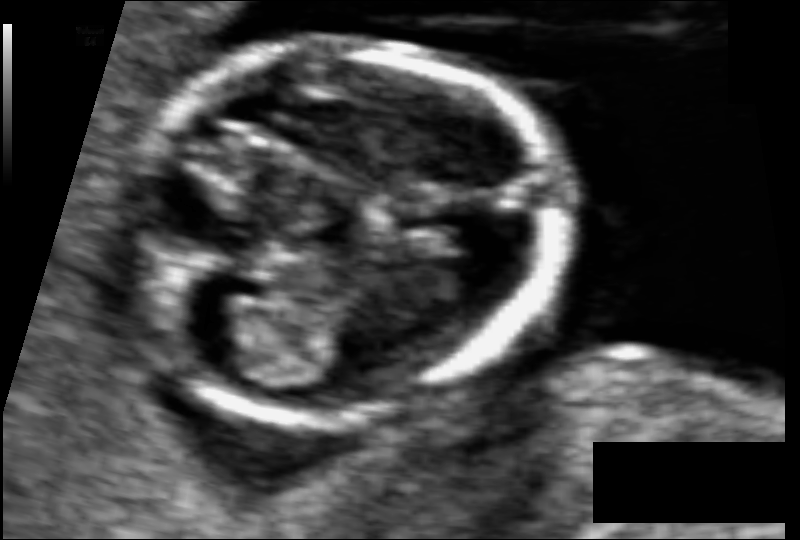
In this fetal head ultrasound, give the bounding box of the fetal head. Image width: 47.6 mm.

[118,44,551,421]